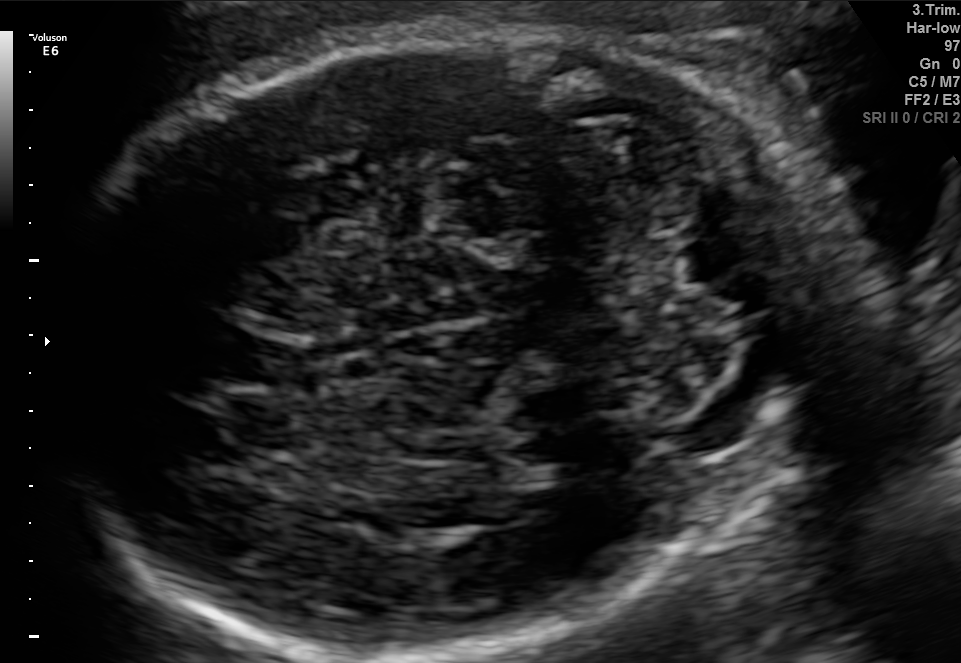
Fetal brain, trans-cerebellum plane. Locate the fetal head and, if visible, the cavum septum pellucidum (CSP) and lateral ventricle (LV). Give bounding boxes as [x1,y1,x2,y2].

Head: [51,25,860,648]
CSP: [215,327,317,396]